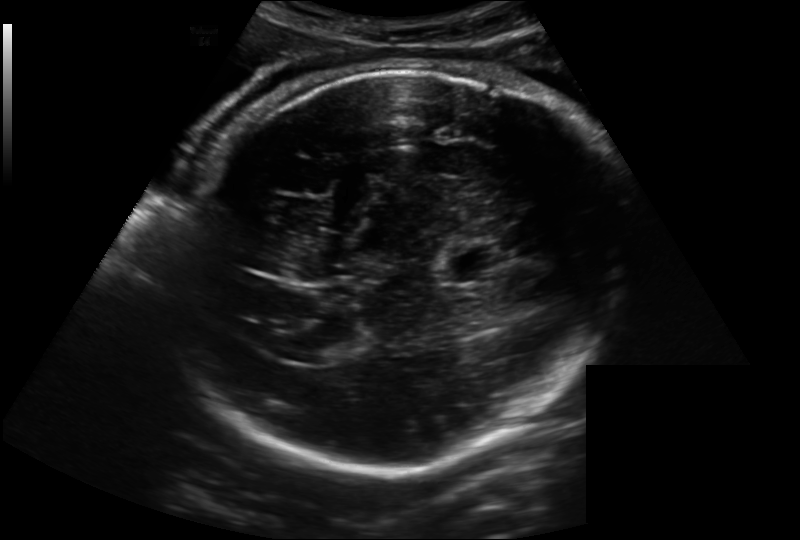
Measure the fetal head circumference shown in this ultrasound image. Image width: 177.2 mm.

Head circumference: 299.1 mm.